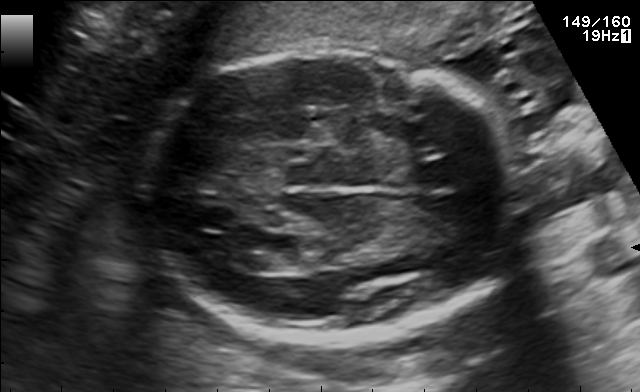
Fetal brain, trans-ventricular plane. Locate the fetal head and, if visible, the cavum septum pellucidum (CSP) and lateral ventricle (LV). Give bounding boxes as [x1,y1,x2,y2].

Head: [128,42,537,350]